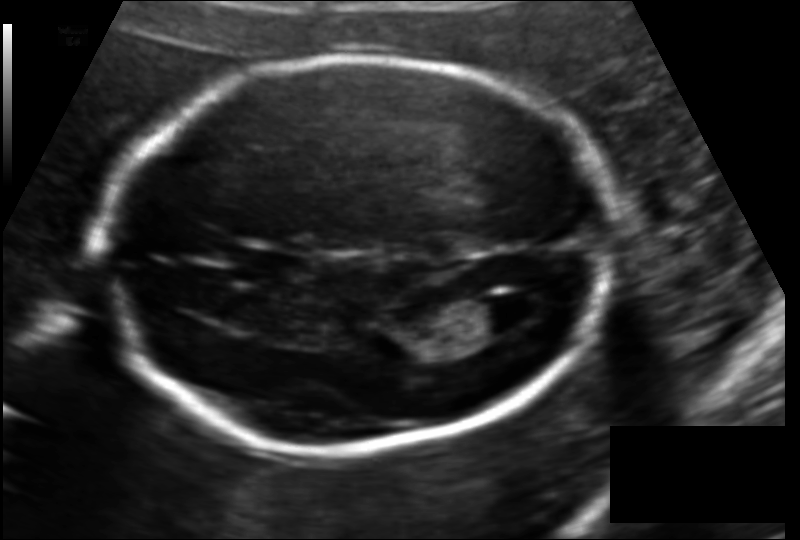
What is the fetal head circumference? Image width is 101.5 mm.

185.4 mm